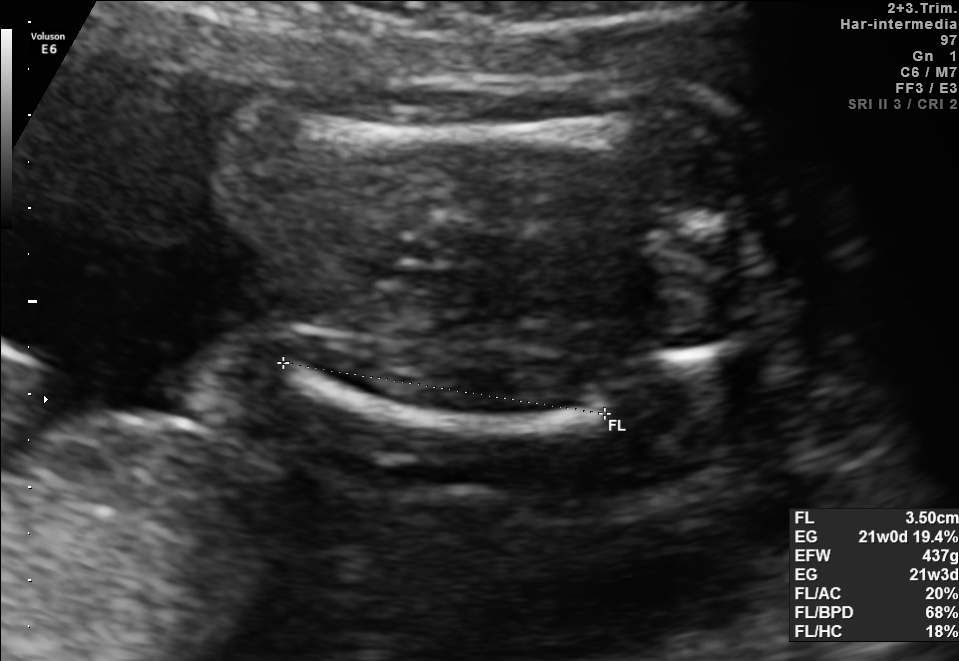
Classify this ultrasound image as one of these — fetal abdomen, fetal brain, fetal femur, fetal thorax, maternal cervix, or other. If it's fetal brain and one of the three standard brain planes (trans-thalamic, trans-cerebellum, trans-ventricular), name which.

Other